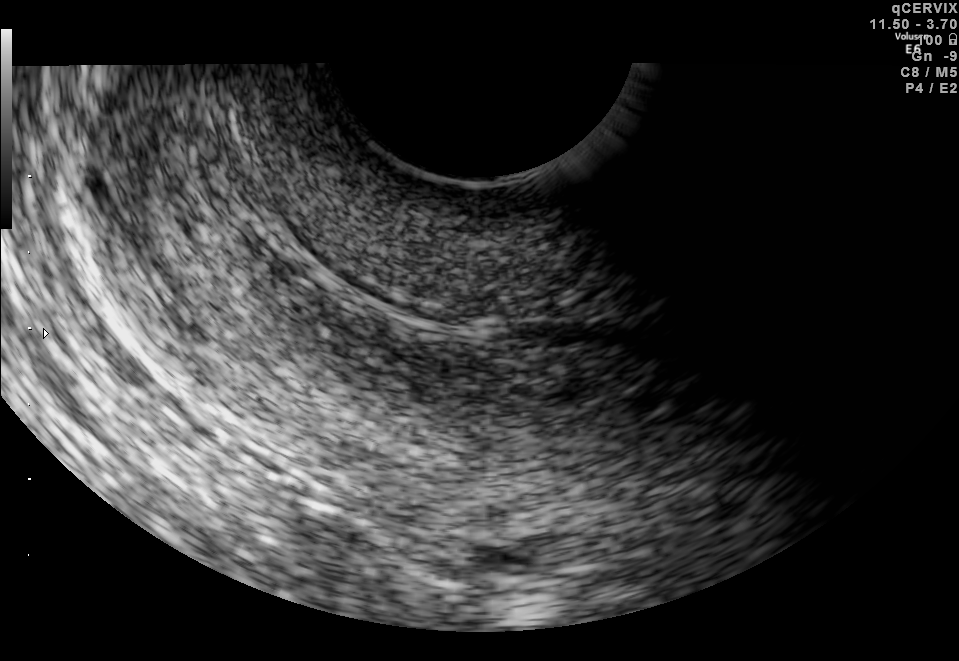
This is a 2D ultrasound frame. Does it show fetal abdomen, fetal brain, fetal femur, fetal thorax, maternal cervix, or other? If it's fetal brain and one of the three standard brain planes (trans-thalamic, trans-cerebellum, trans-ventricular), name which.

Maternal cervix